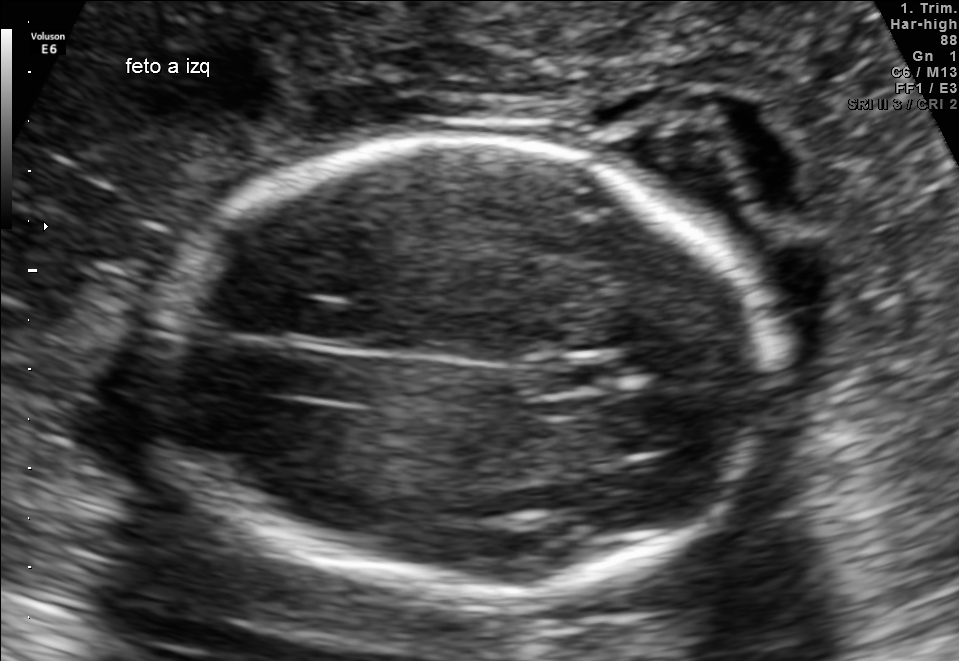
Fetal brain, trans-thalamic plane. Locate the cavum septum pellucidum.

CSP: [540,355,616,394]